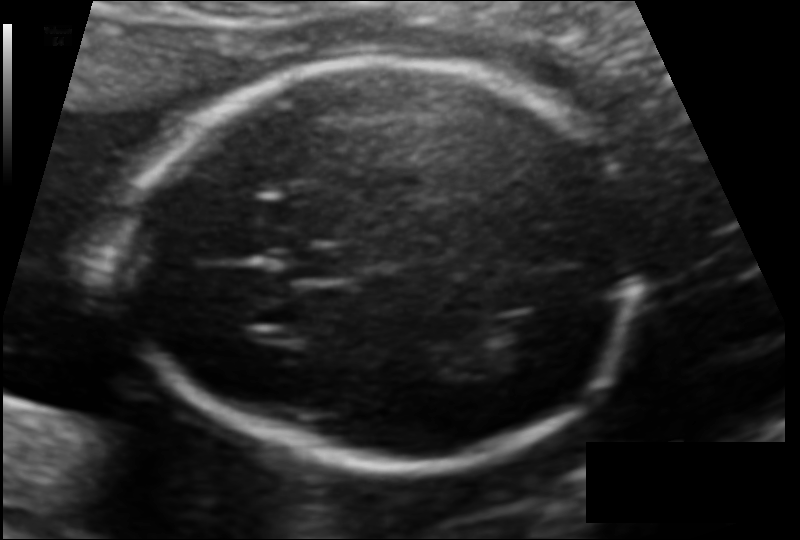
Fetal head ultrasound. Image width: 92.5 mm. Where is the fetal head?

Head bounding box: [126,58,641,464]